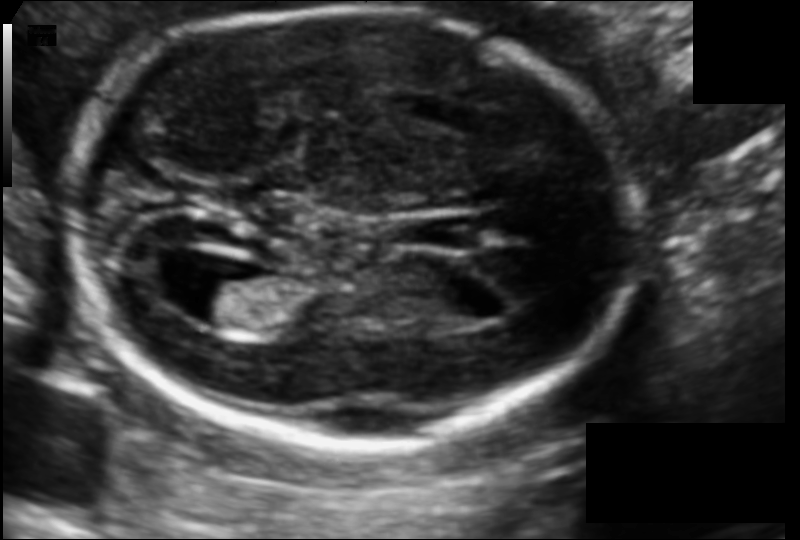
Fetal head ultrasound. Image width: 83.9 mm. Where is the fetal head?

Head bounding box: [69,6,631,448]